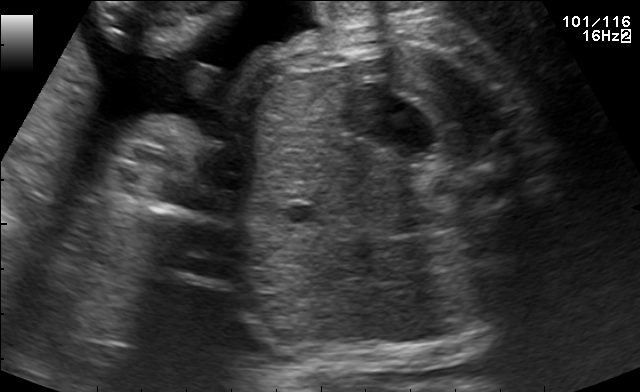
Classify this ultrasound image as one of these — fetal abdomen, fetal brain, fetal femur, fetal thorax, maternal cervix, or other. If it's fetal brain and one of the three standard brain planes (trans-thalamic, trans-cerebellum, trans-ventricular), name which.

Fetal abdomen